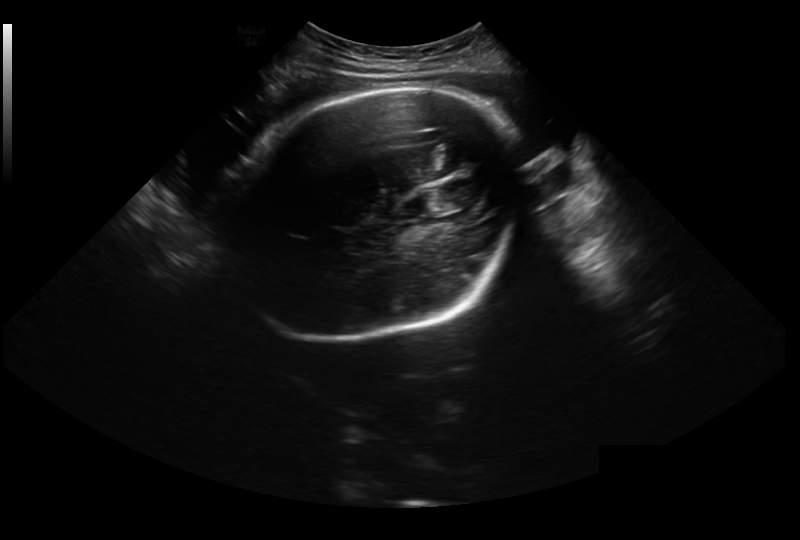
From this fetal ultrasound, estimate the head circumference (image width 260.9 mm).

Head circumference: 296.8 mm.